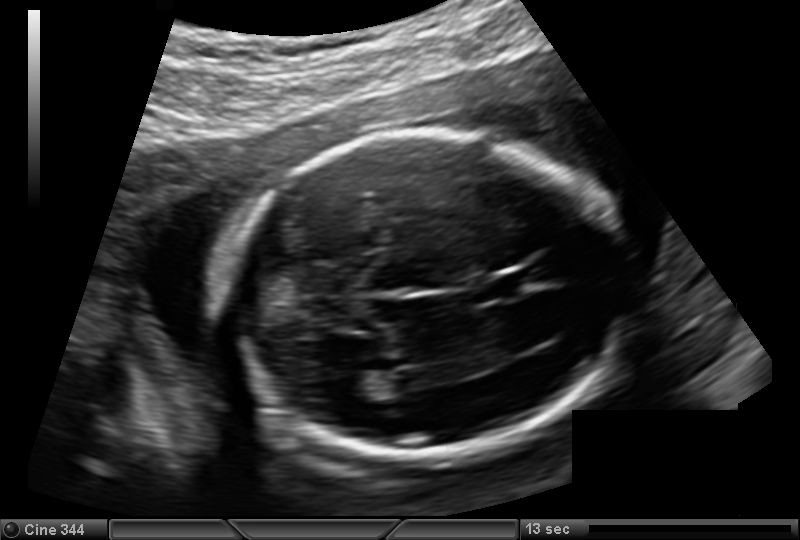
Fetal head ultrasound. Image width: 115.3 mm. Locate the cavum septum pellucidum.

CSP: [477,266,534,306]